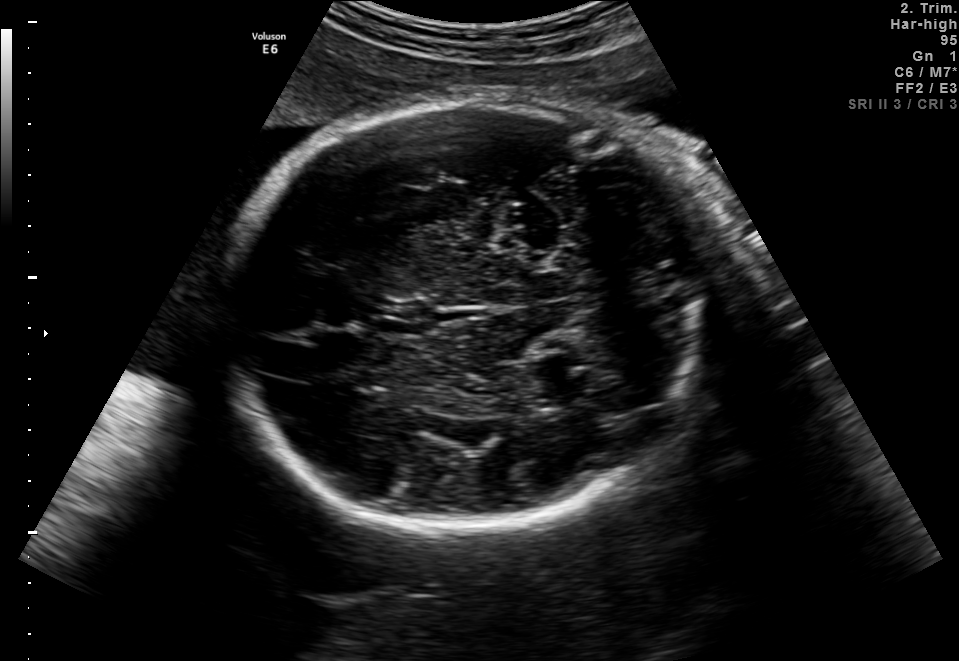
In this fetal brain, trans-thalamic plane, give the bounding box of the fetal head.

[223,98,712,531]